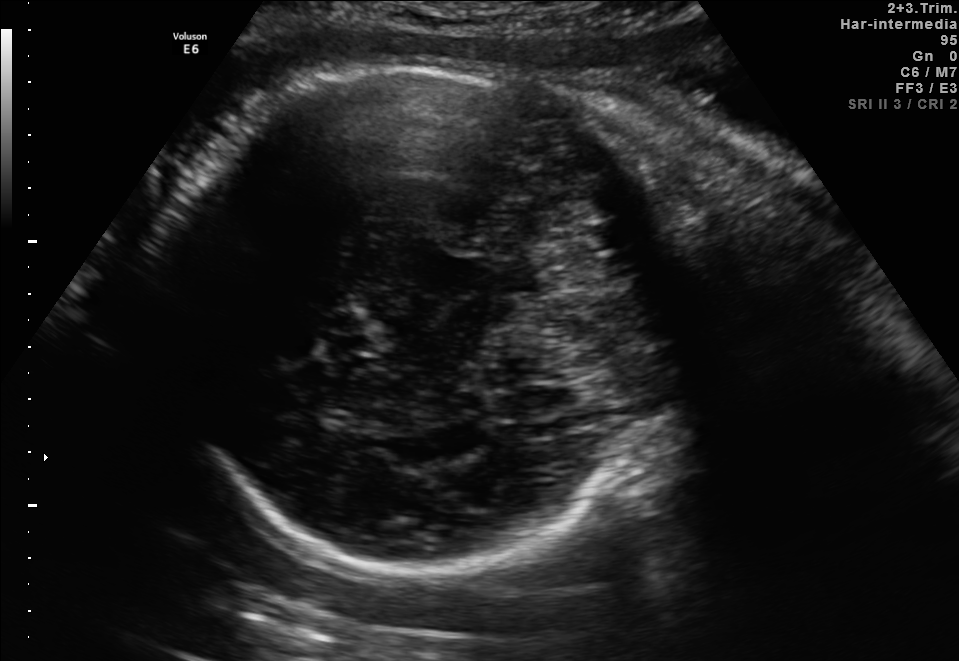
Which standard ultrasound plane is shown: fetal abdomen, fetal brain, fetal femur, fetal thorax, maternal cervix, or other? If it's fetal brain and one of the three standard brain planes (trans-thalamic, trans-cerebellum, trans-ventricular), name which.

Fetal brain (trans-cerebellum plane)